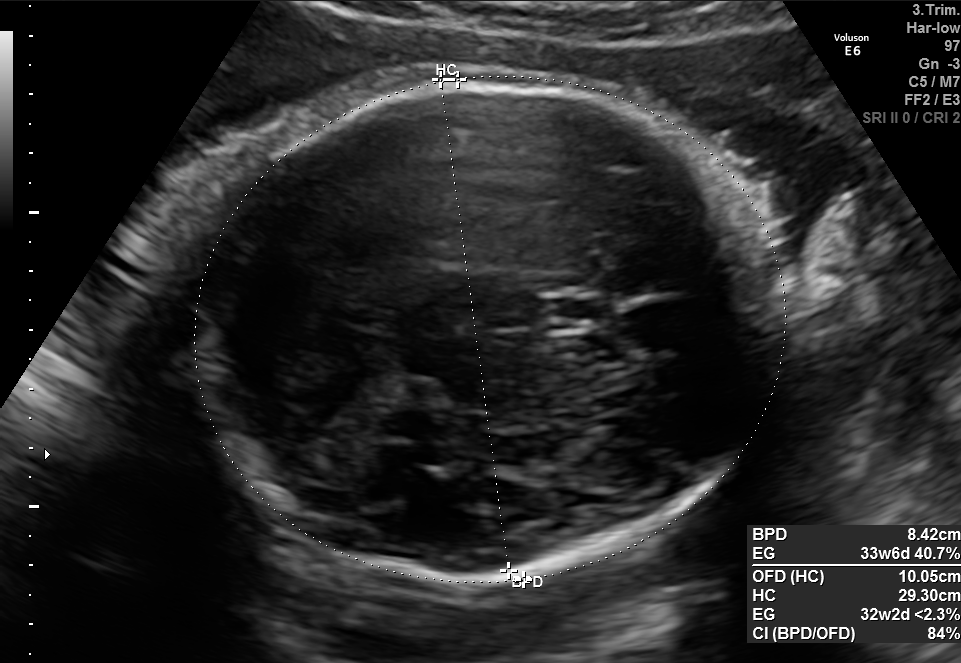
Identify the standard plane in this ultrasound image: fetal abdomen, fetal brain, fetal femur, fetal thorax, maternal cervix, or other. If it's fetal brain and one of the three standard brain planes (trans-thalamic, trans-cerebellum, trans-ventricular), name which.

Fetal brain (trans-thalamic plane)